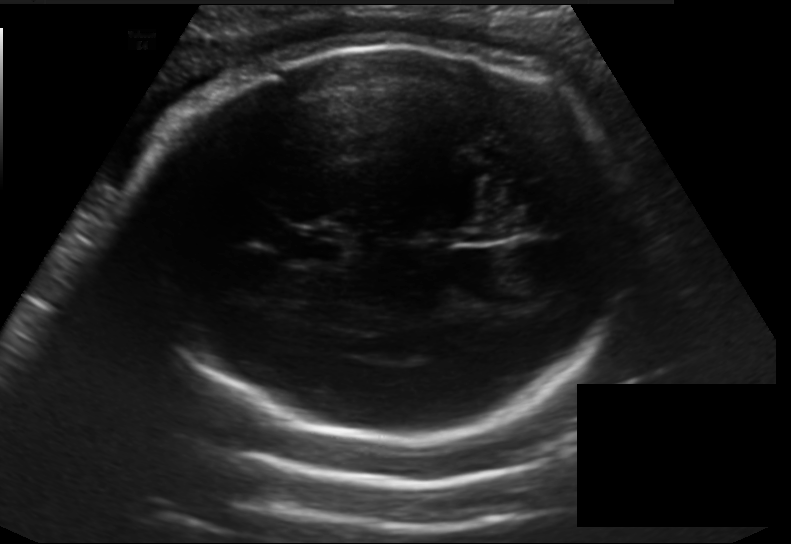
Fetal head ultrasound. Image width: 156.8 mm. Locate the cavum septum pellucidum.

CSP: [285,223,350,269]